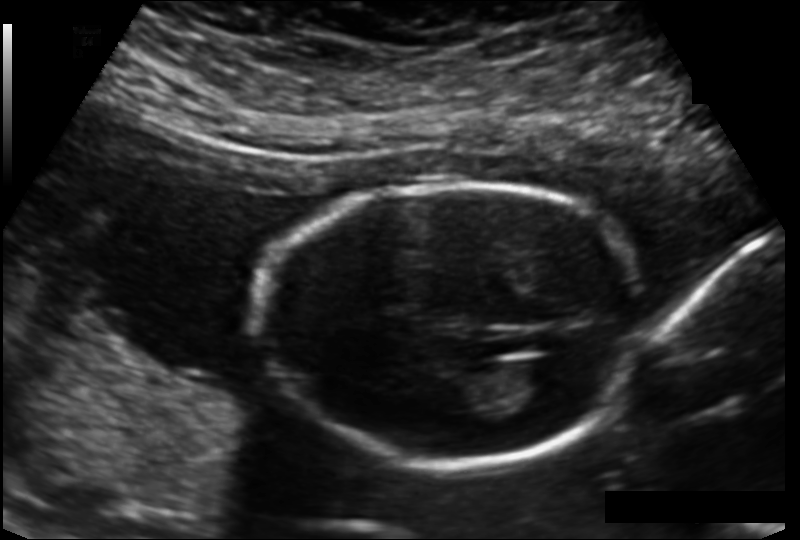
In this fetal head ultrasound, give the bounding box of the fetal head. Image width: 107.7 mm.

[260,181,647,465]